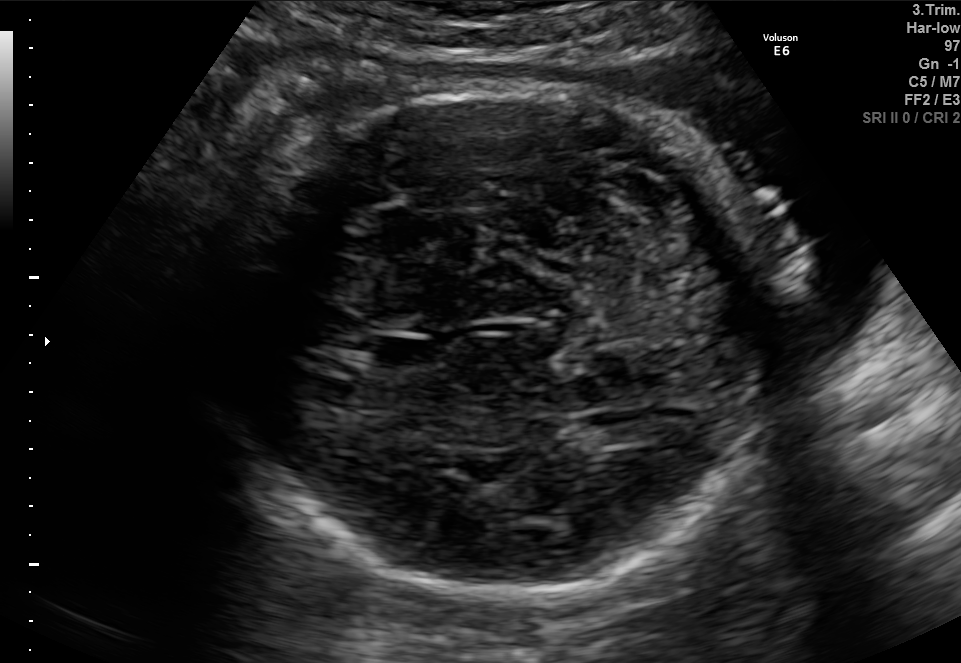
Classify this ultrasound image as one of these — fetal abdomen, fetal brain, fetal femur, fetal thorax, maternal cervix, or other. If it's fetal brain and one of the three standard brain planes (trans-thalamic, trans-cerebellum, trans-ventricular), name which.

Fetal brain (trans-cerebellum plane)